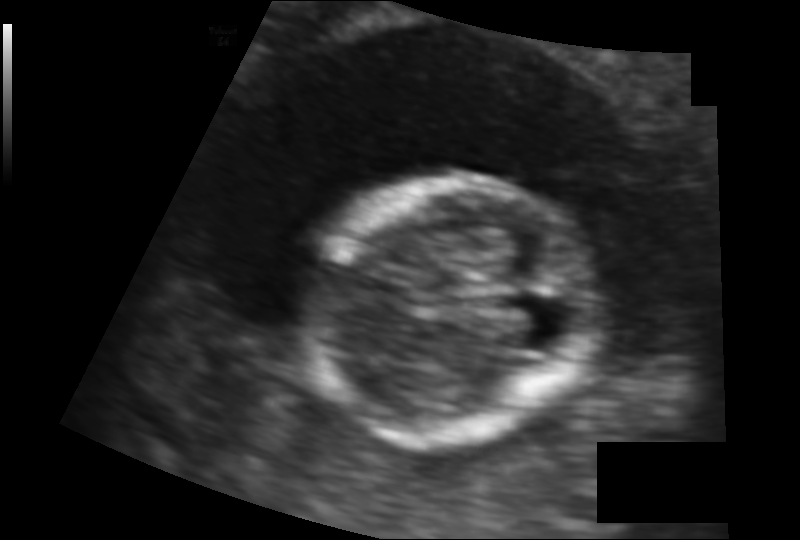
What is the fetal head circumference? Image width is 82.1 mm.

94.3 mm